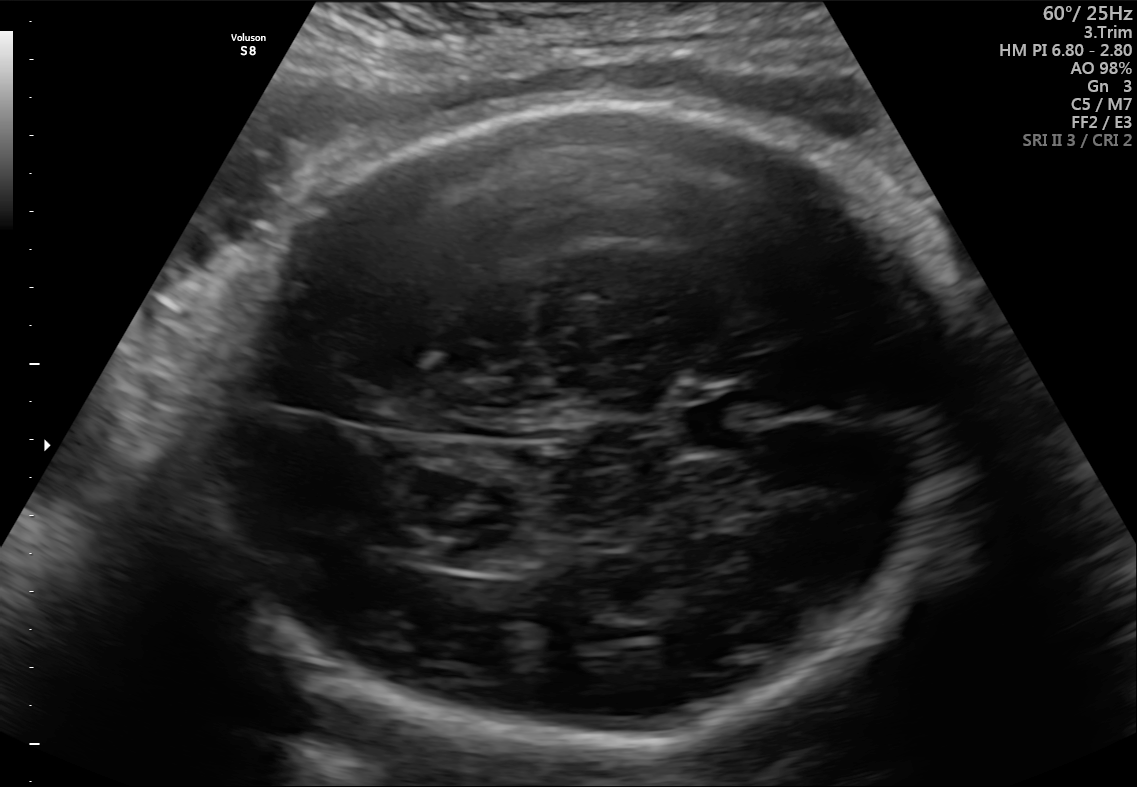
In this fetal brain, trans-thalamic plane, give the bounding box of the fetal head.

[183,102,964,756]